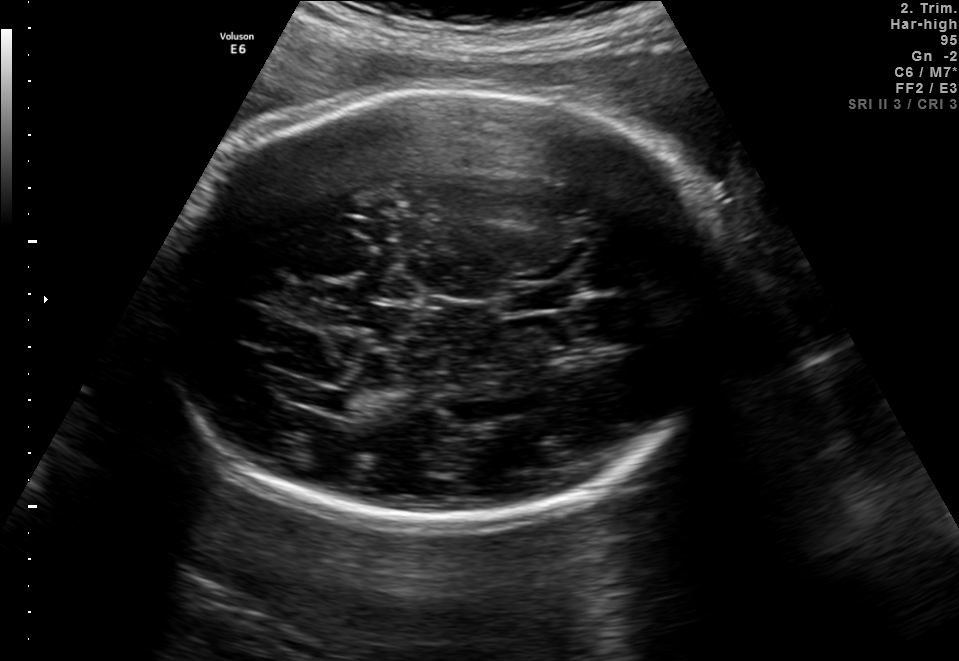
Fetal brain, trans-thalamic plane. Locate the cavum septum pellucidum.

CSP: [504,284,568,312]